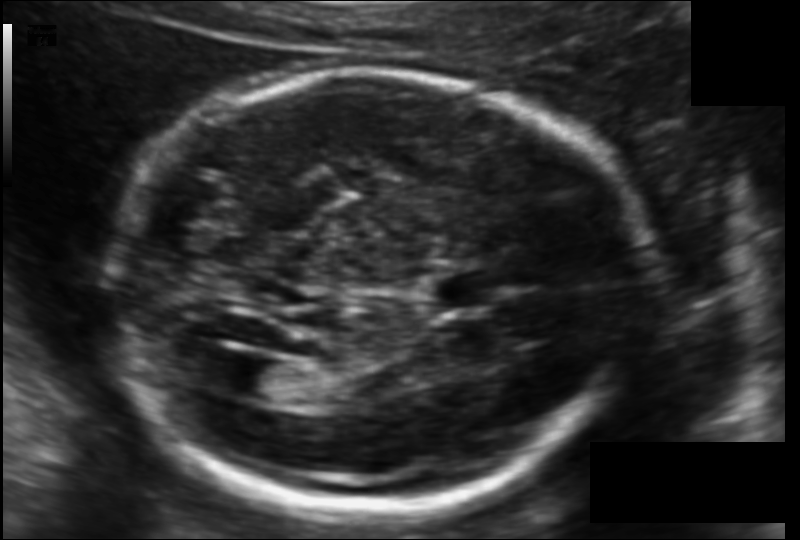
Fetal head ultrasound. Image width: 95.3 mm. Where is the fetal head?

Head bounding box: [104,69,634,510]